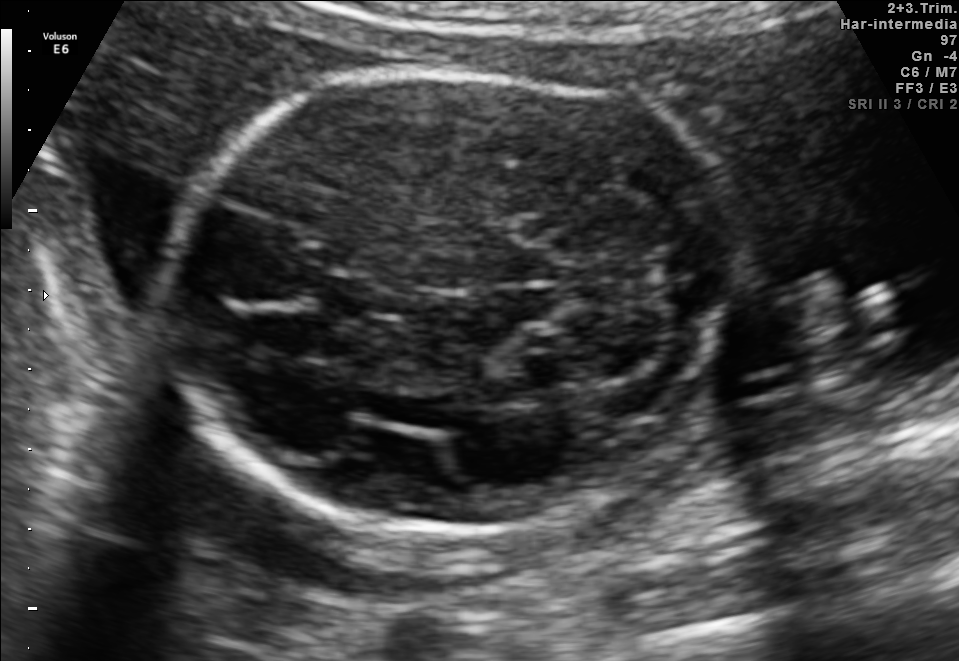
Classify this ultrasound image as one of these — fetal abdomen, fetal brain, fetal femur, fetal thorax, maternal cervix, or other. If it's fetal brain and one of the three standard brain planes (trans-thalamic, trans-cerebellum, trans-ventricular), name which.

Fetal brain (trans-cerebellum plane)